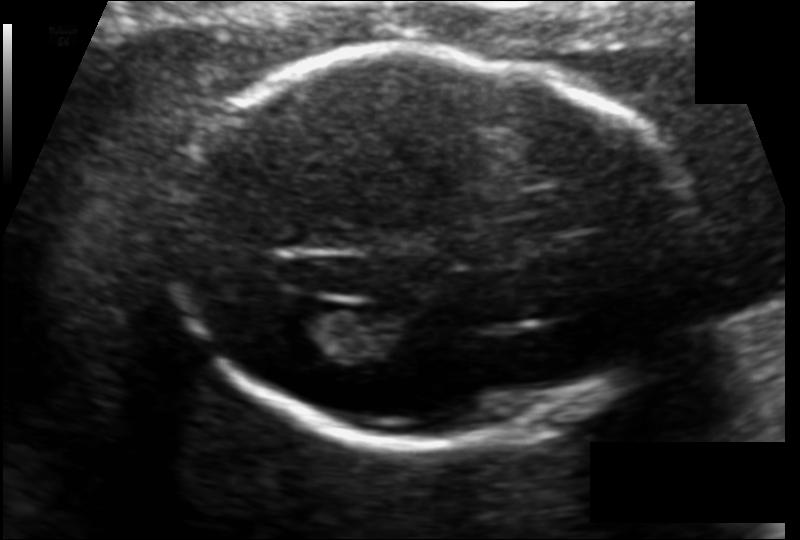
Fetal head ultrasound. Image width: 96.2 mm. Where is the lateral ventricle?

Lateral ventricle bounding box: [267,309,350,366]